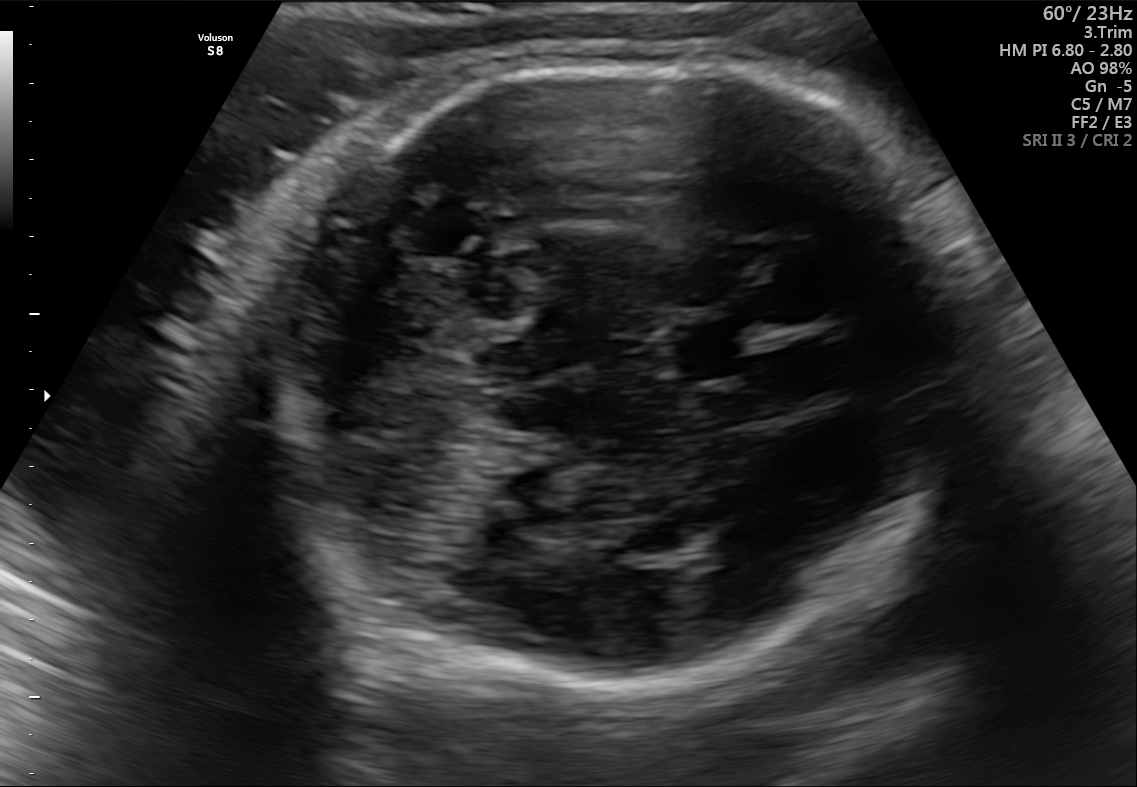
Fetal brain, trans-cerebellum plane. Locate the fetal head and, if visible, the cavum septum pellucidum (CSP) and lateral ventricle (LV). Give bounding boxes as [x1,y1,x2,y2].

Head: [263,58,964,681]
CSP: [656,306,764,391]